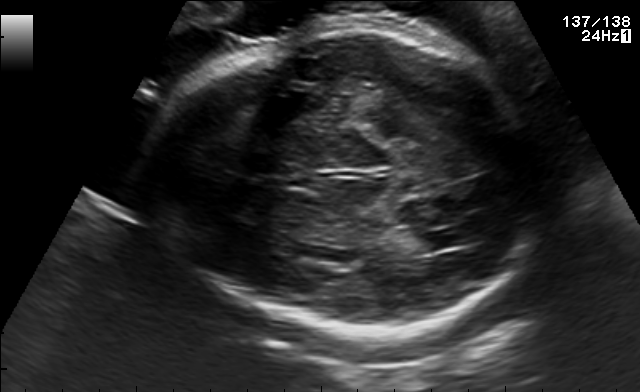
Fetal brain, trans-thalamic plane. Locate the fetal head.

Head: [145,26,555,333]